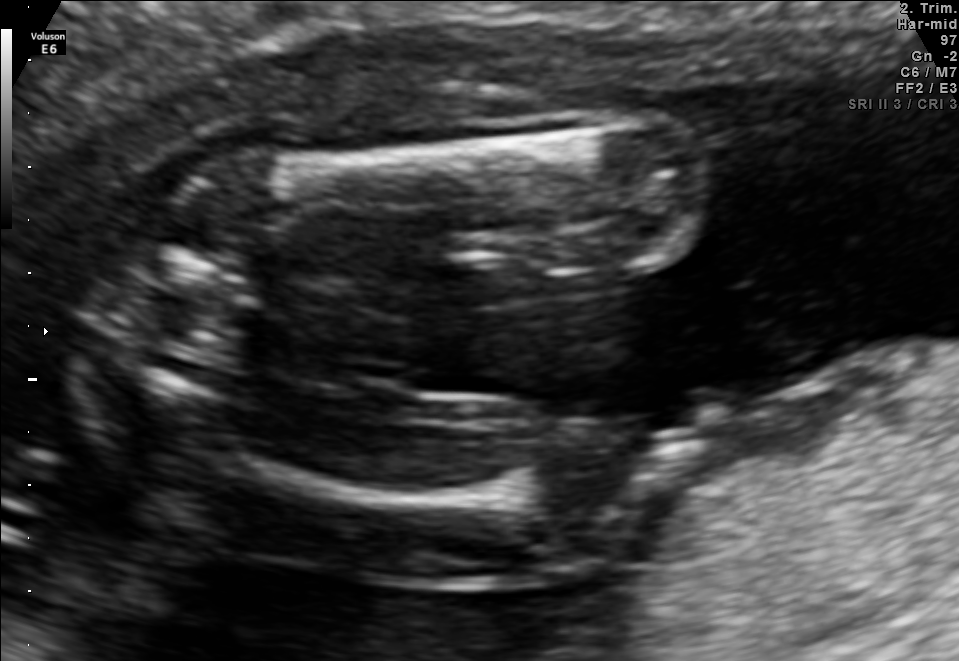
This is a 2D ultrasound frame. Does it show fetal abdomen, fetal brain, fetal femur, fetal thorax, maternal cervix, or other? If it's fetal brain and one of the three standard brain planes (trans-thalamic, trans-cerebellum, trans-ventricular), name which.

Fetal femur